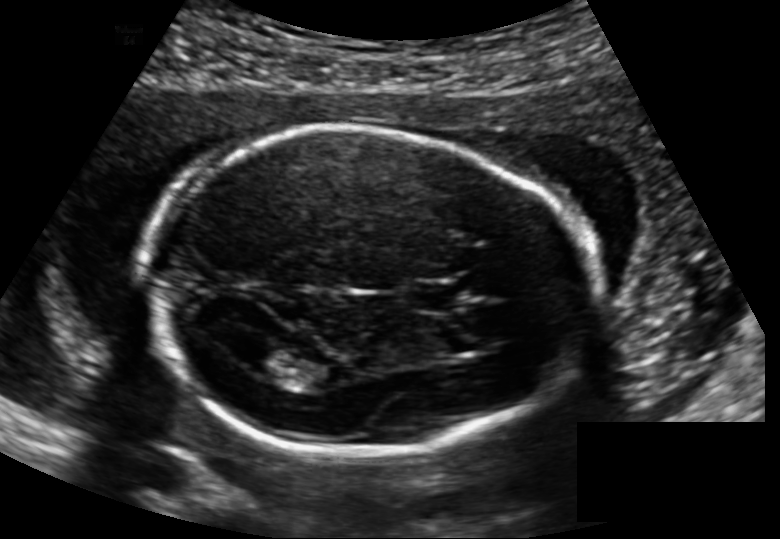
Fetal head ultrasound. Image width: 115.4 mm. Locate the cavum septum pellucidum.

CSP: [411,280,460,313]